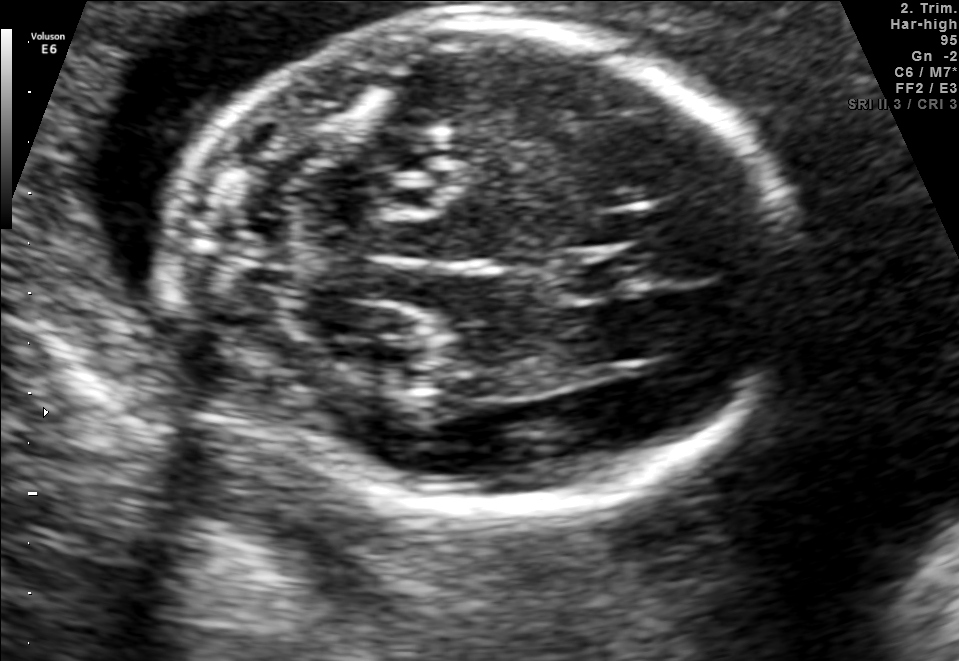
Fetal brain, trans-cerebellum plane. Locate the fetal head and, if visible, the cavum septum pellucidum (CSP) and lateral ventricle (LV). Give bounding boxes as [x1,y1,x2,y2].

Head: [178,18,785,511]
CSP: [551,244,649,303]